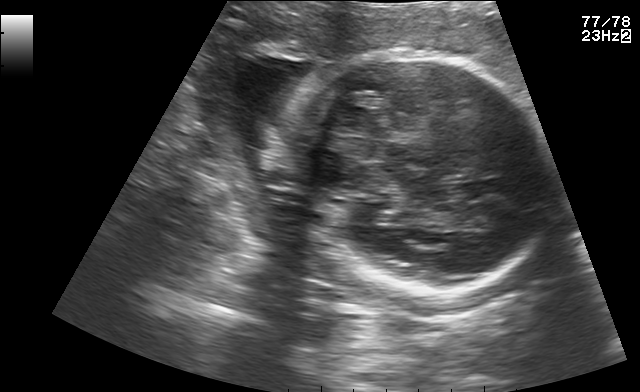
In this fetal brain, trans-thalamic plane, give the bounding box of the fetal head.

[290,46,550,293]